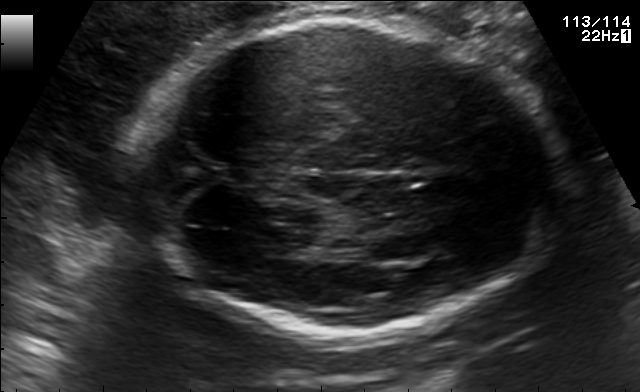
Fetal brain, trans-thalamic plane. Locate the fetal head and, if visible, the cavum septum pellucidum (CSP) and lateral ventricle (LV). Give bounding boxes as [x1,y1,x2,y2].

Head: [140,21,564,334]